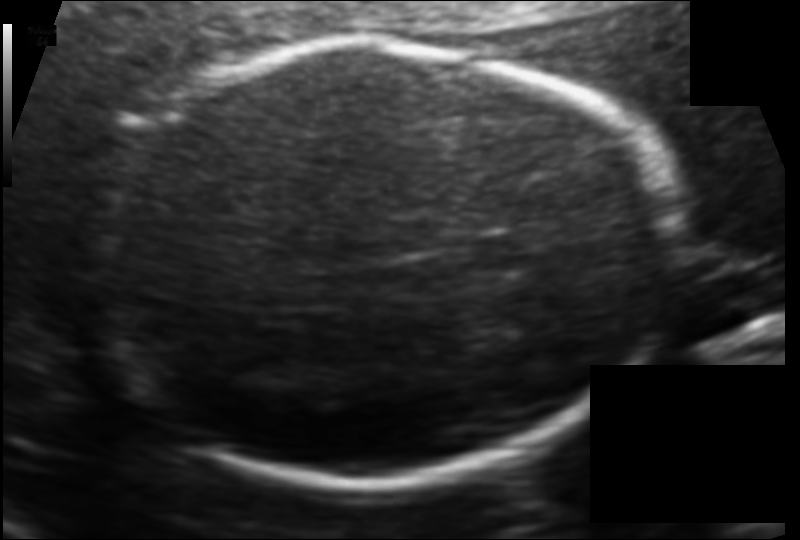
Fetal head ultrasound. Image width: 91.1 mm. Locate the fetal head and, if visible, the cavum septum pellucidum (CSP) and lateral ventricle (LV). Give bounding boxes as [x1,y1,x2,y2].

Head: [86,42,677,480]